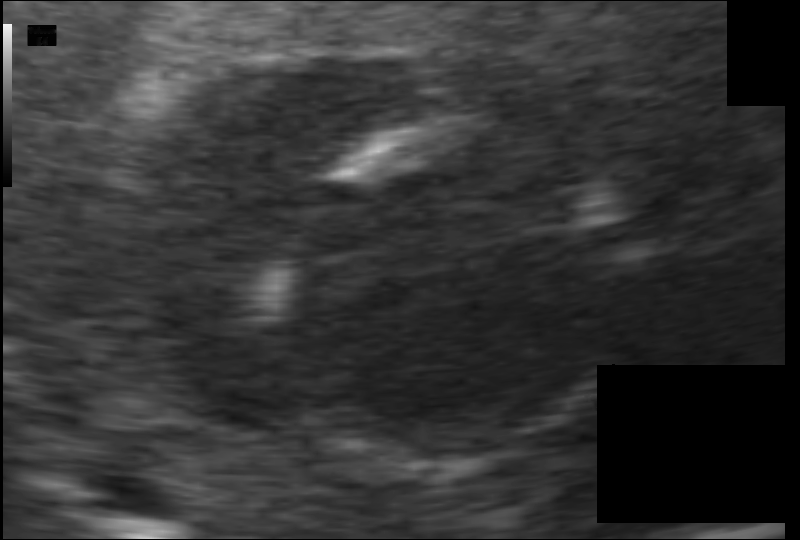
Fetal head ultrasound. Image width: 55.7 mm. Give [x1,y1,x2,y2] bounding boxes for each visible structure among: fetal head, CSP, LV.

Head: [274,122,622,471]